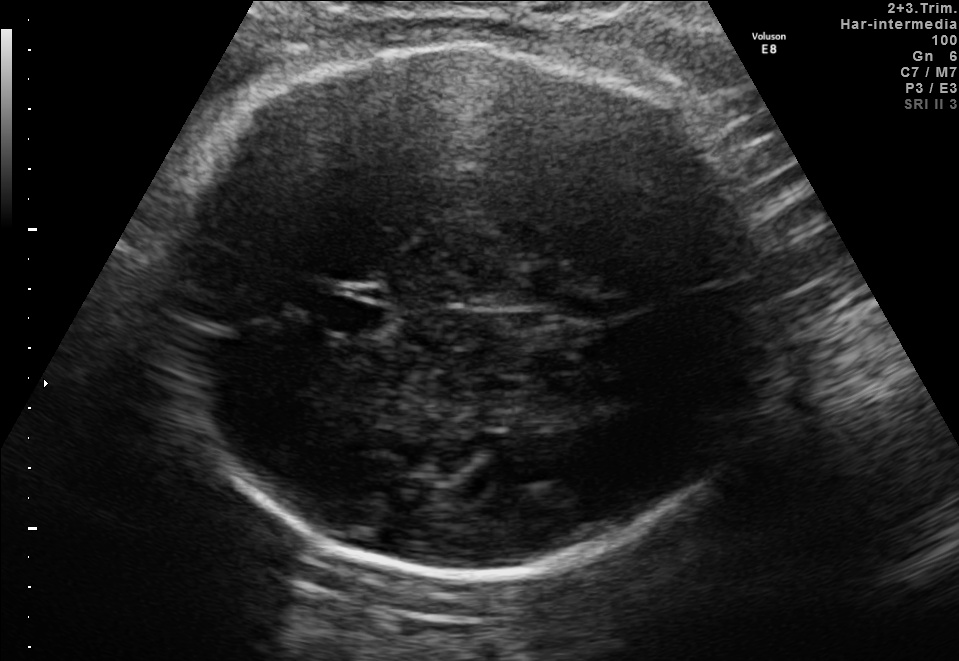
Fetal brain, trans-thalamic plane. Where is the fetal head?

Head bounding box: [157,44,770,573]